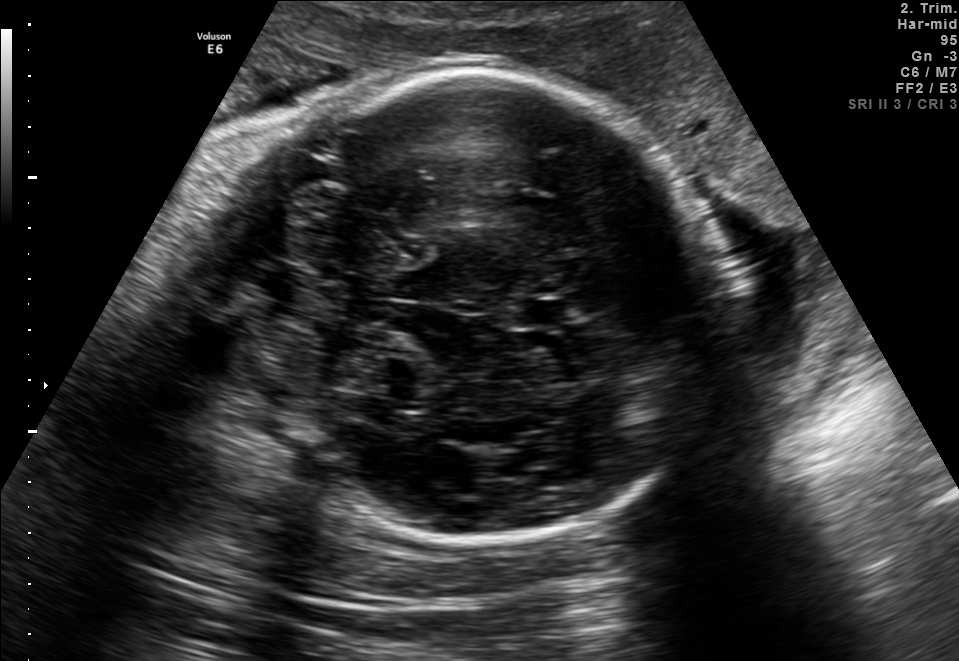
Fetal brain, trans-cerebellum plane. Where is the cavum septum pellucidum?

CSP bounding box: [511,295,575,330]